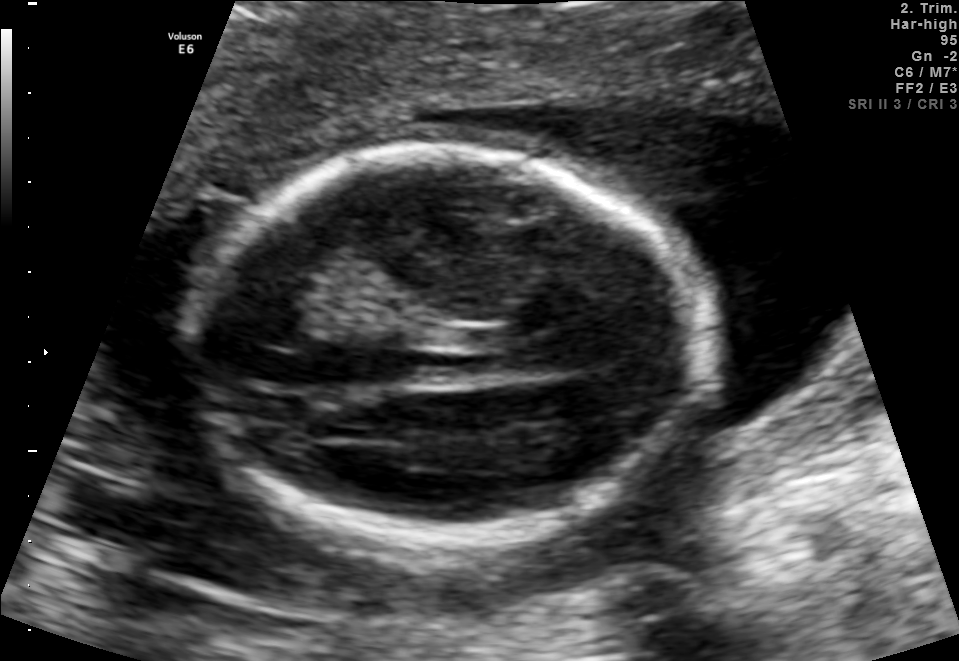
Fetal brain, trans-thalamic plane. Give [x1,y1,x2,y2] bounding boxes for each visible structure among: fetal head, CSP, LV.

Head: [182,147,703,538]